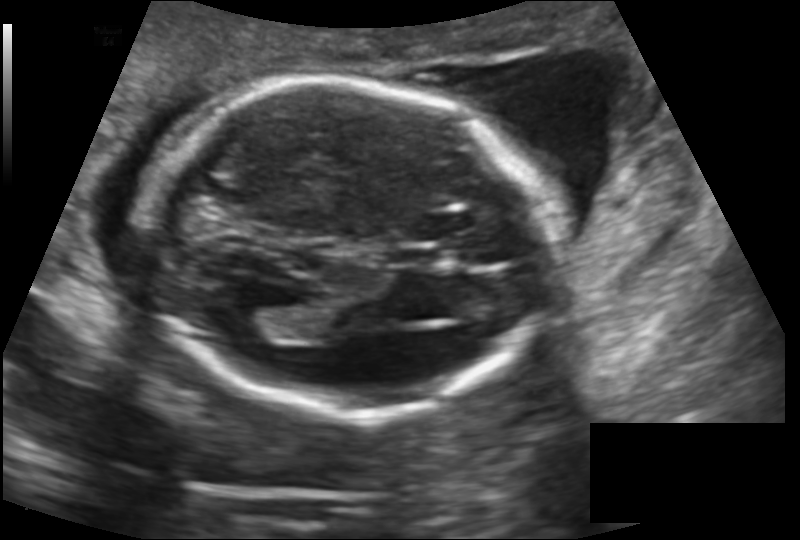
Fetal head ultrasound. Image width: 116.4 mm. Give [x1,y1,x2,y2] bounding boxes for each visible structure among: fetal head, CSP, LV.

Head: [141,80,547,414]
CSP: [389,247,442,268]
Lateral ventricle: [225,307,278,339]